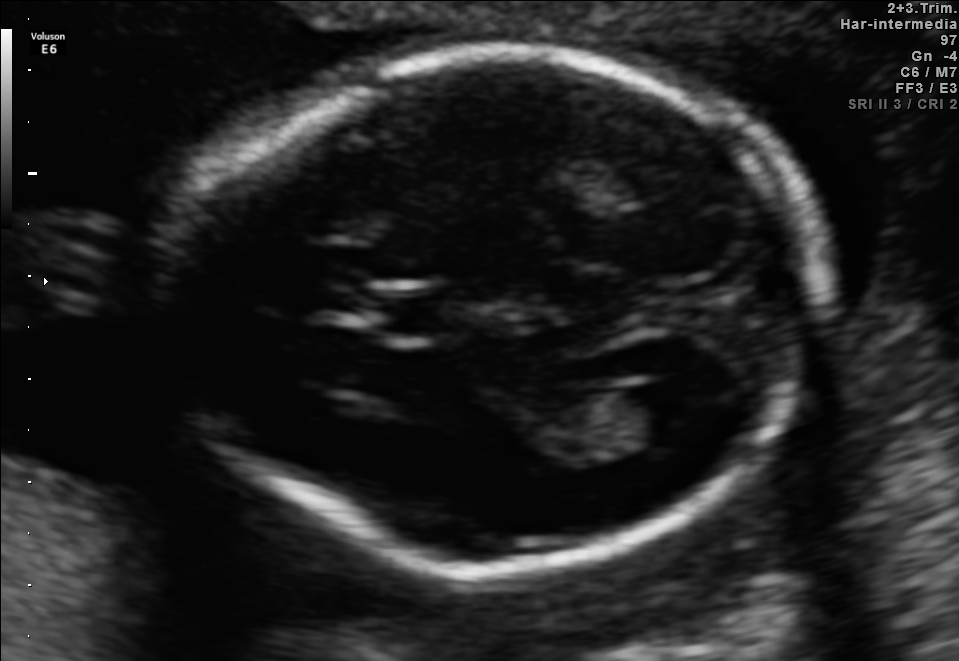
In this fetal brain, trans-ventricular plane, give the bounding box of the lateral ventricle.

[631,366,722,440]